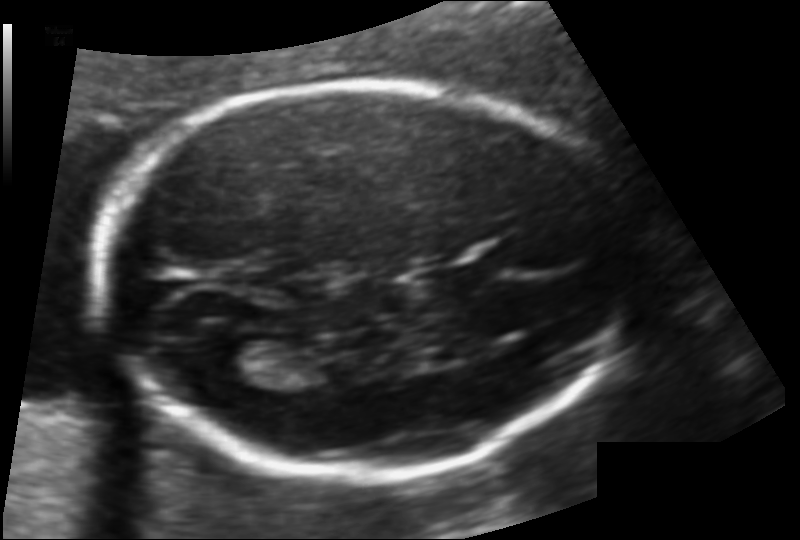
Fetal head ultrasound. Image width: 93.3 mm. Locate the fetal head.

Head: [98,81,621,477]